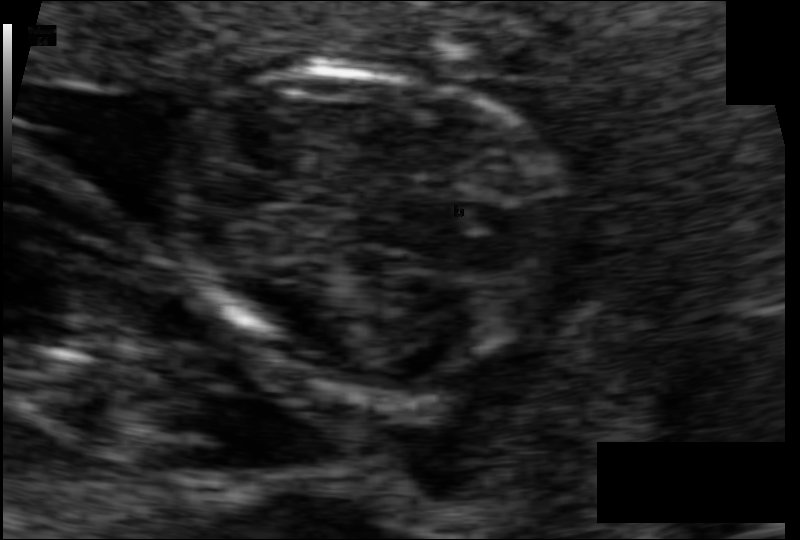
In this fetal head ultrasound, give bounding boxes for the head outline, cavum septum pellucidum (CSP), and lateral ventricle (LV), where visible. Image width: 48.5 mm.

Head: [166,64,567,373]